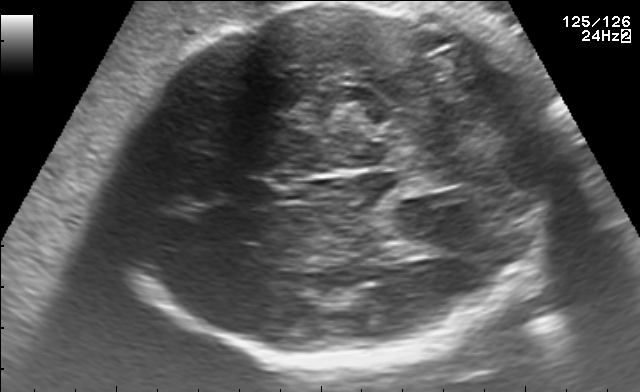
Fetal brain, trans-thalamic plane. Give [x1,y1,x2,y2] bounding boxes for each visible structure among: fetal head, CSP, LV.

Head: [113,2,578,366]